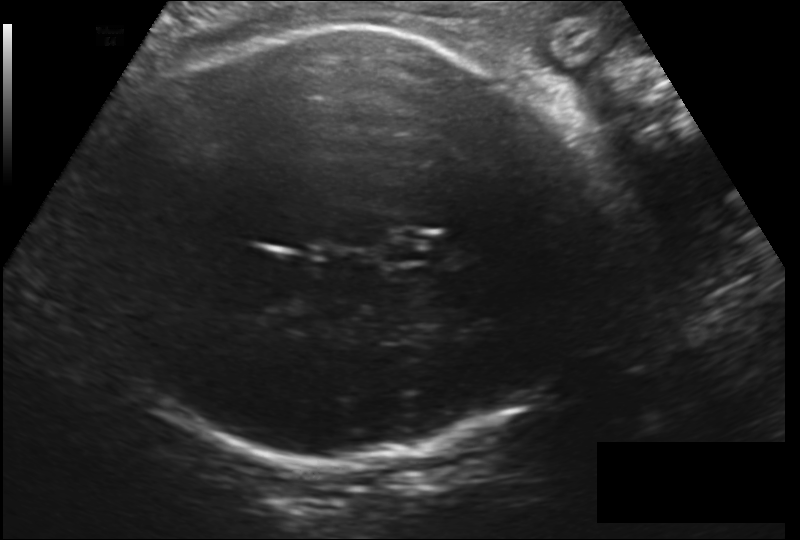
Fetal head ultrasound. Image width: 169.8 mm. Locate the fetal head and, if visible, the cavum septum pellucidum (CSP) and lateral ventricle (LV). Give bounding boxes as [x1,y1,x2,y2].

Head: [93,27,609,466]